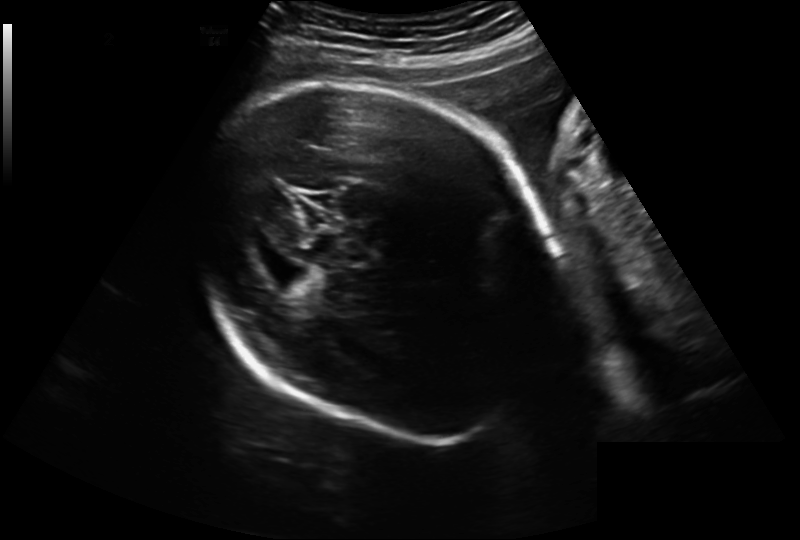
In this fetal head ultrasound, give bounding boxes for the head outline, cavum septum pellucidum (CSP), and lateral ventricle (LV), where visible. Image width: 192.7 mm.

Head: [196,78,559,445]